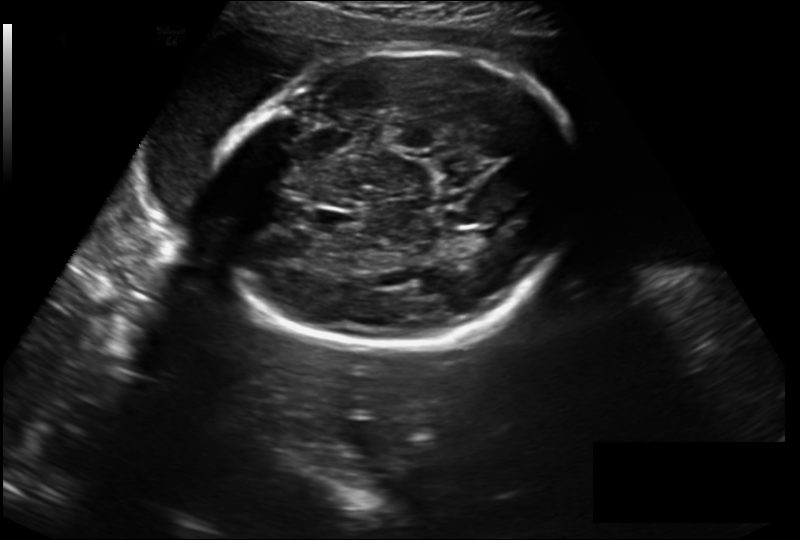
Estimate the fetal head circumference from this 2D ultrasound. Image width: 184.1 mm.

Head circumference: 251.8 mm.